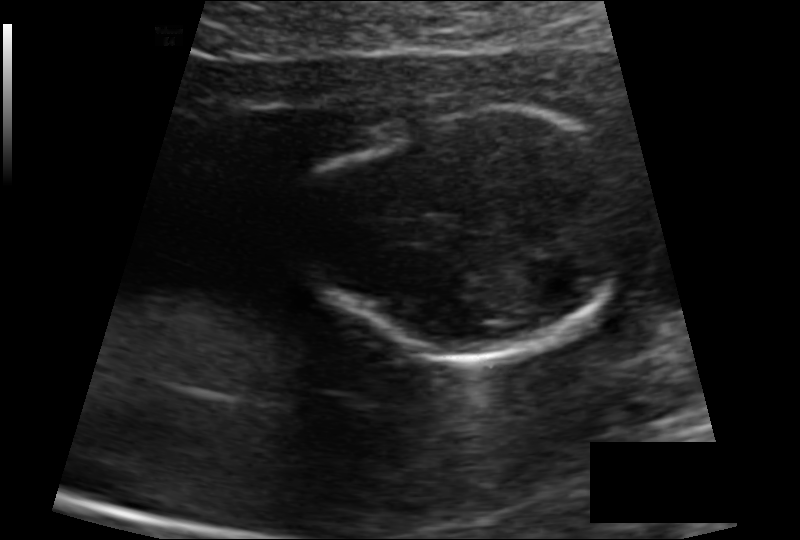
Measure the fetal head circumference shown in this ultrasound image. Image width: 87.9 mm.

Head circumference: 102.8 mm.